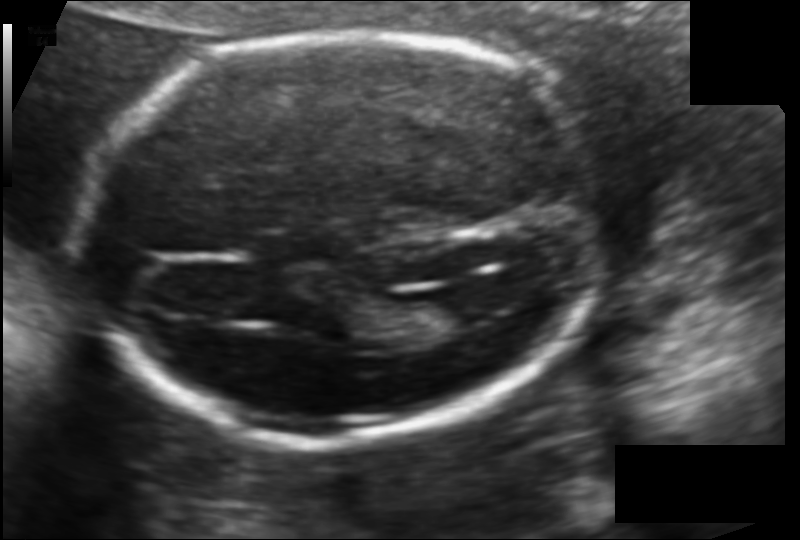
Fetal head ultrasound. Image width: 94.7 mm. Give [x1,y1,x2,y2] bounding boxes for each visible structure among: fetal head, CSP, LV.

Head: [80,29,601,440]
Lateral ventricle: [396,289,477,342]